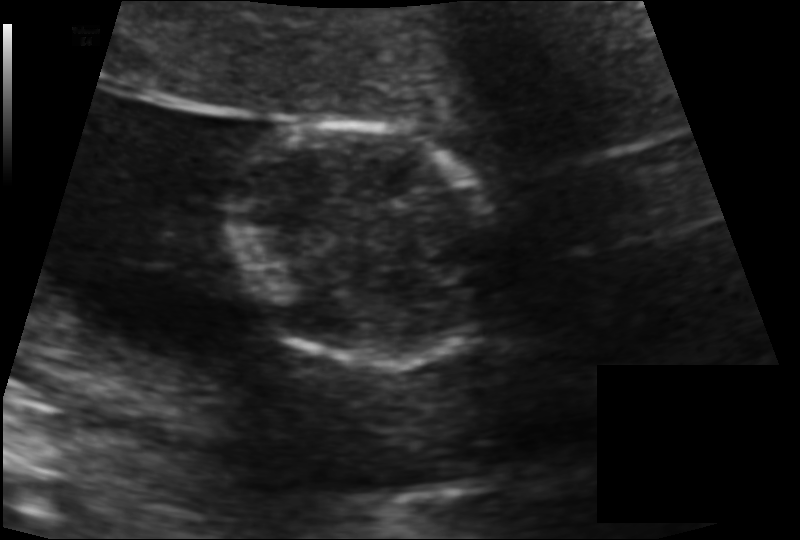
In this fetal head ultrasound, give the bounding box of the fetal head. Image width: 91.8 mm.

[223,122,494,368]